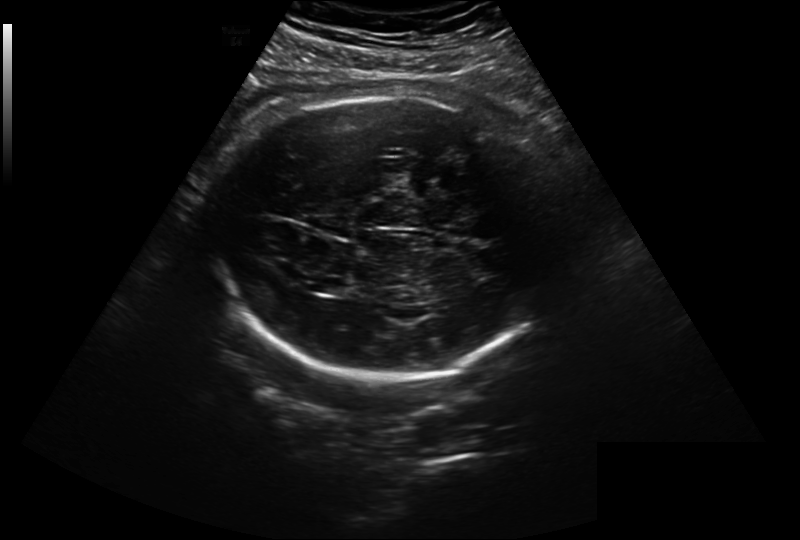
What is the fetal head circumference? Image width is 239.2 mm.

315.3 mm